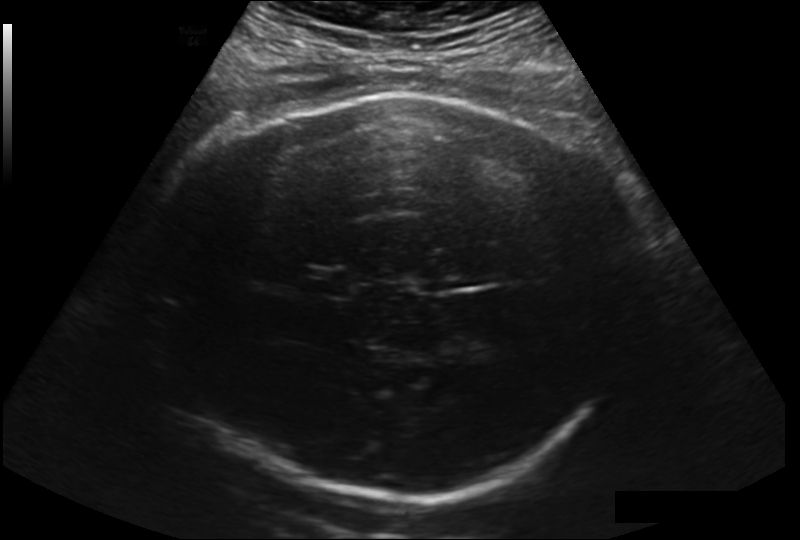
In this fetal head ultrasound, give bounding boxes for the head outline, cavum septum pellucidum (CSP), and lateral ventricle (LV), where visible. Image width: 179.8 mm.

Head: [141,92,631,497]